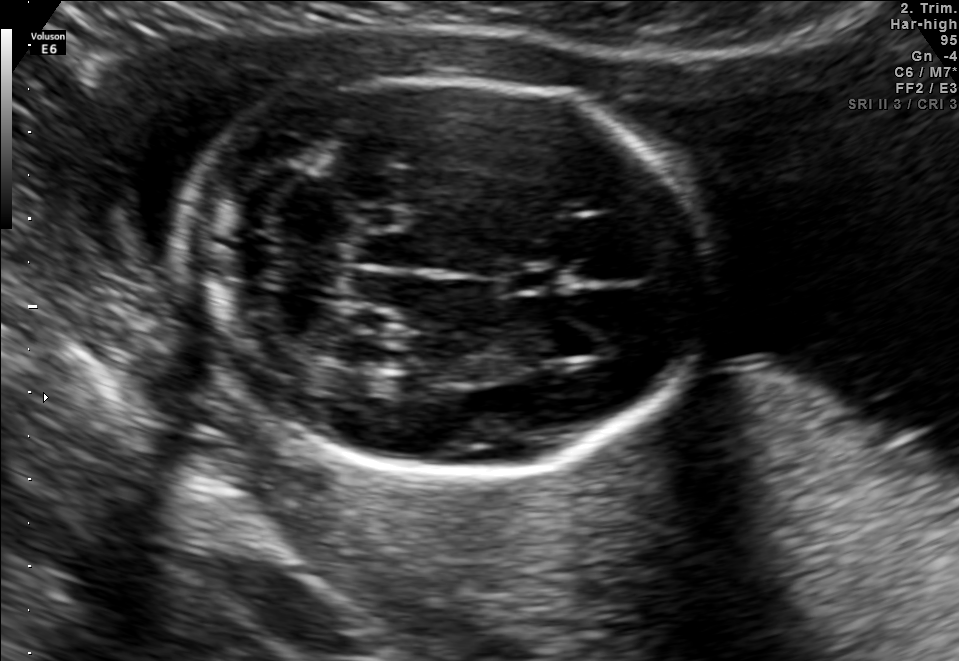
In this fetal brain, trans-cerebellum plane, give the bounding box of the fetal head.

[183,78,714,479]